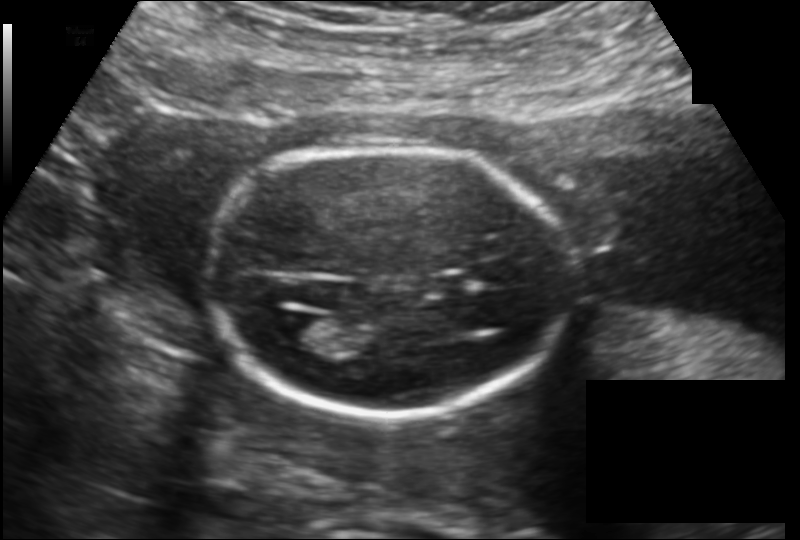
From this fetal ultrasound, estimate the head circumference (image width 119.1 mm).

Head circumference: 156.6 mm.